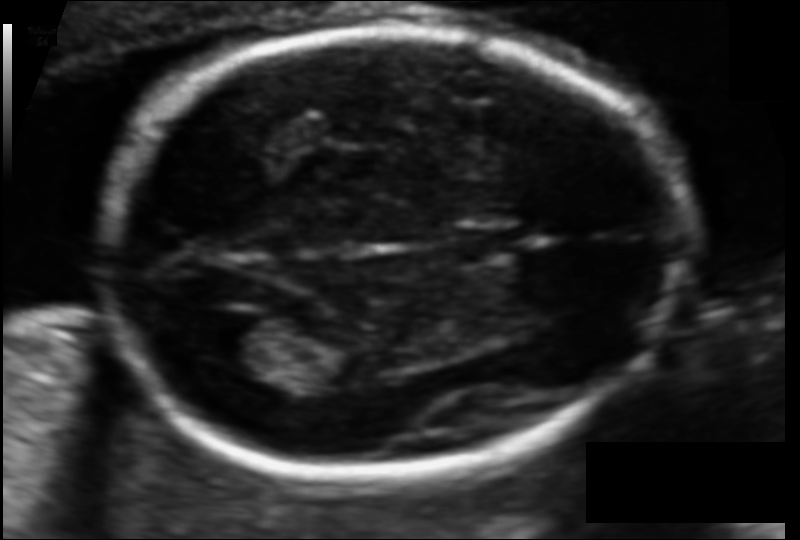
Fetal head ultrasound. Image width: 77.8 mm. Give [x1,y1,x2,y2] bounding boxes for each visible structure among: fetal head, CSP, LV.

Head: [101,29,681,479]
CSP: [458,224,520,263]
Lateral ventricle: [188,309,266,363]